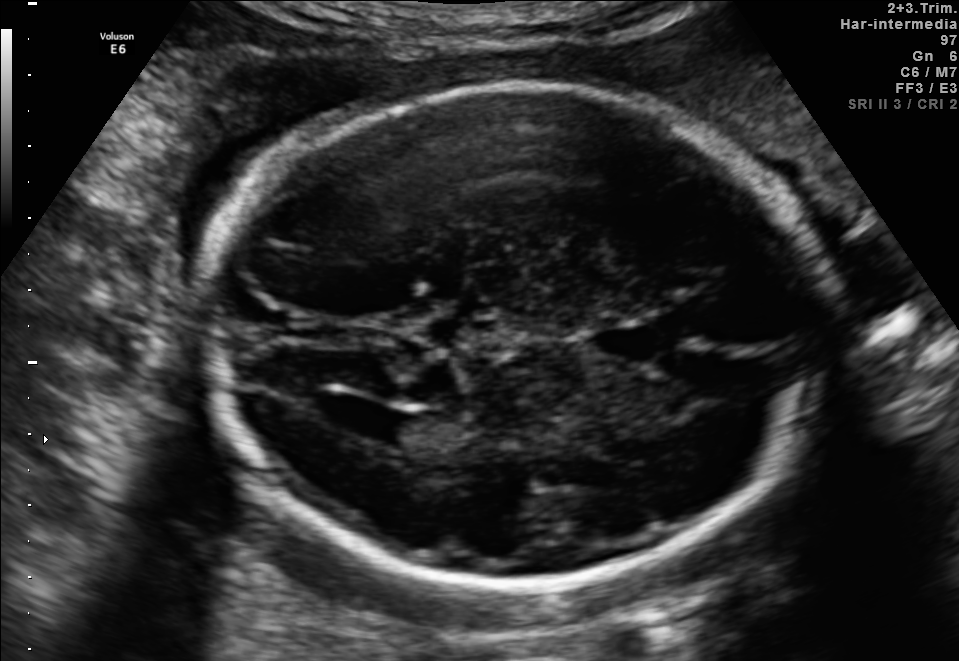
Fetal brain, trans-ventricular plane. Locate the fetal head and, if visible, the cavum septum pellucidum (CSP) and lateral ventricle (LV). Give bounding boxes as [x1,y1,x2,y2].

Head: [196,79,845,592]
Lateral ventricle: [329,394,418,451]